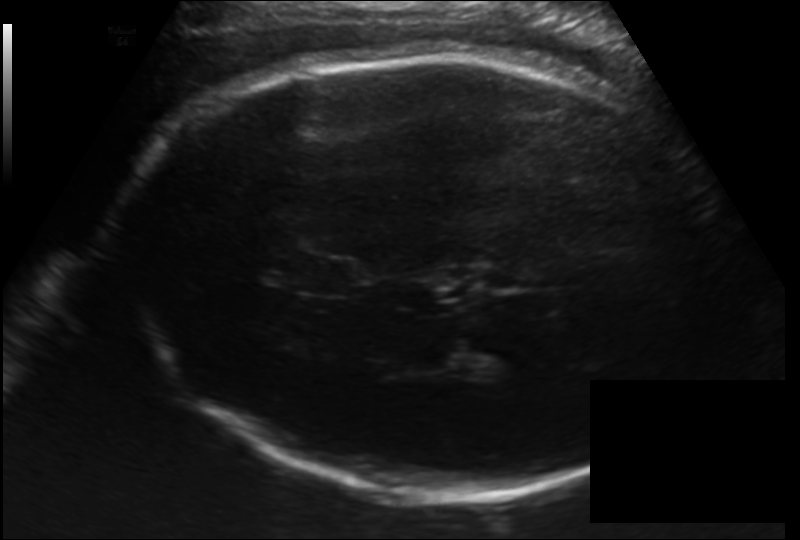
From this fetal ultrasound, estimate the head circumference (image width 153.4 mm).

Head circumference: 328.6 mm.